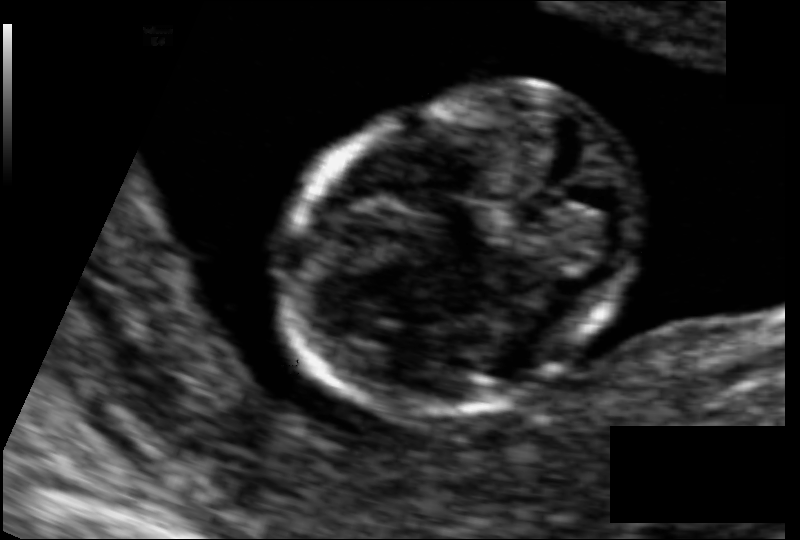
Measure the fetal head circumference shown in this ultrasound image. Image width: 52.4 mm.

Head circumference: 72.8 mm.